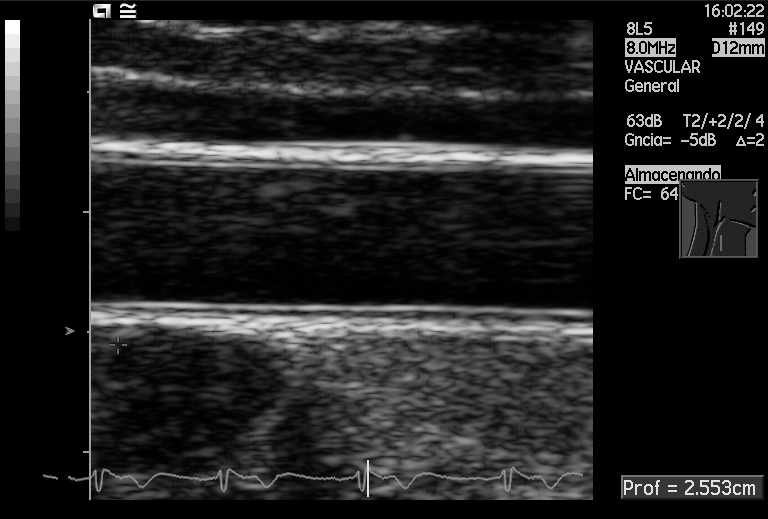
Identify the standard plane in this ultrasound image: fetal abdomen, fetal brain, fetal femur, fetal thorax, maternal cervix, or other. If it's fetal brain and one of the three standard brain planes (trans-thalamic, trans-cerebellum, trans-ventricular), name which.

Other